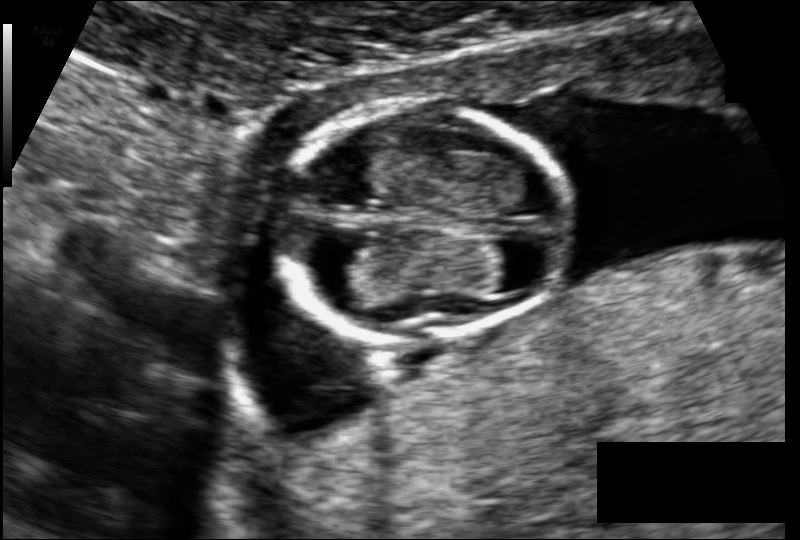
In this fetal head ultrasound, give bounding boxes for the head outline, cavum septum pellucidum (CSP), and lateral ventricle (LV), where visible. Image width: 78.5 mm.

Head: [275,105,576,337]